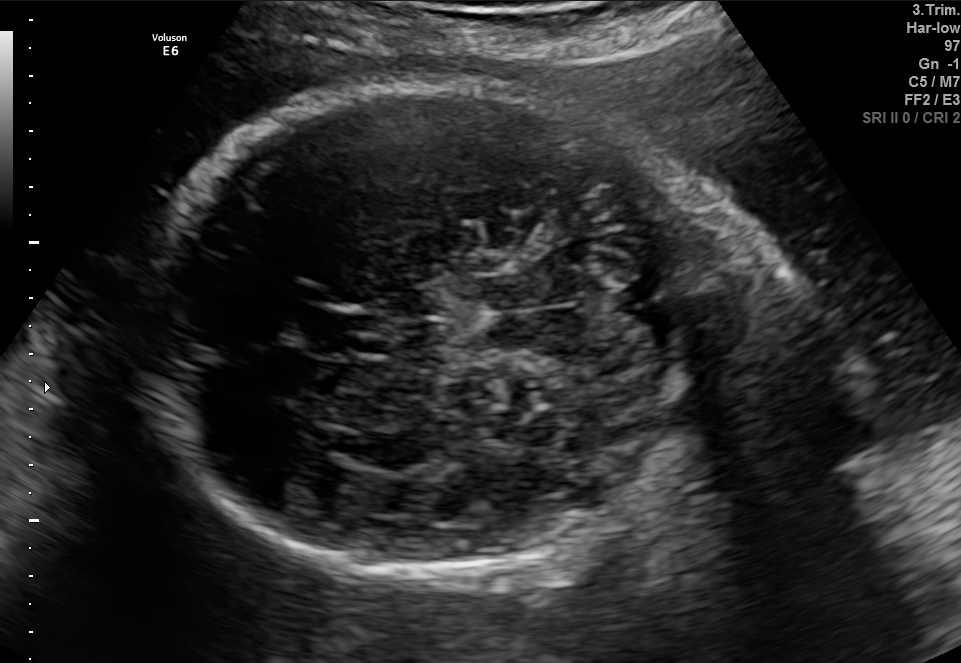
In this fetal brain, trans-cerebellum plane, give the bounding box of the cavum septum pellucidum.

[306,307,382,361]